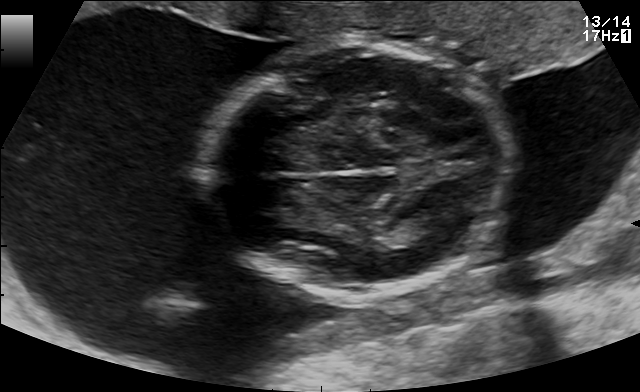
Fetal brain, trans-thalamic plane. Where is the fetal head?

Head bounding box: [205,45,509,297]